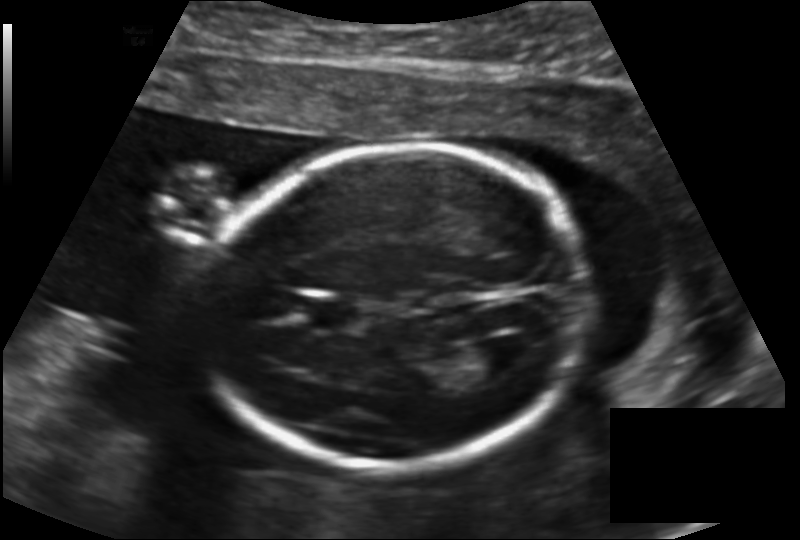
From this fetal ultrasound, estimate the head circumference (image width 117.6 mm).

Head circumference: 169.7 mm.